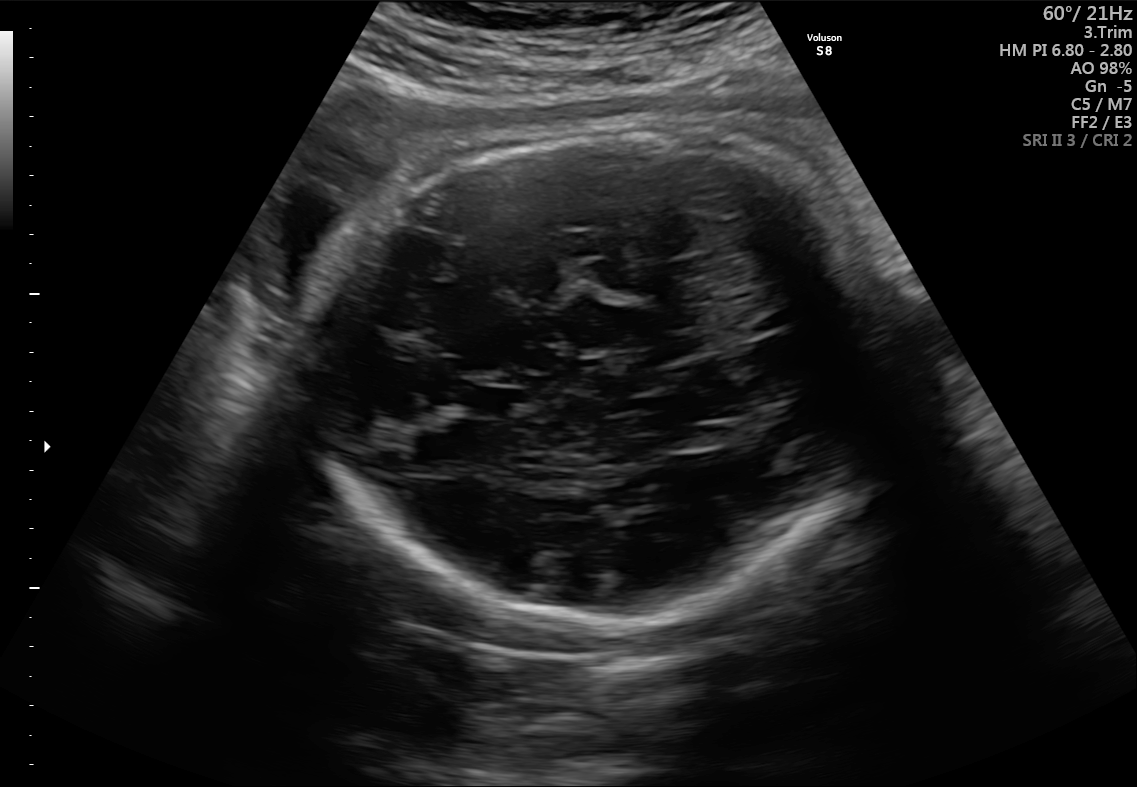
Fetal brain, trans-thalamic plane. Where is the cavum septum pellucidum?

CSP bounding box: [474,387,525,418]